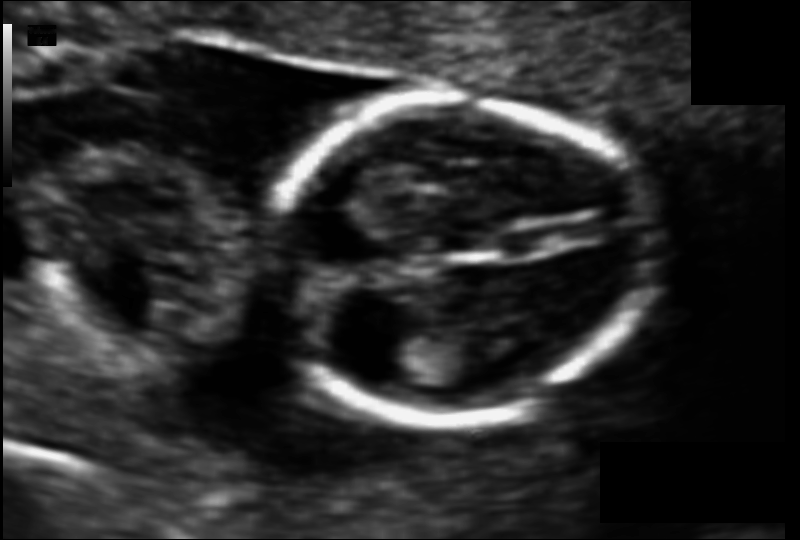
Fetal head ultrasound. Image width: 66.6 mm. Where is the cavum septum pellucidum?

CSP bounding box: [497,224,560,263]